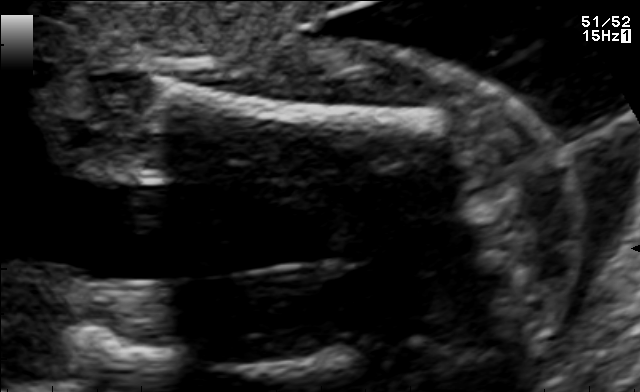
Classify this ultrasound image as one of these — fetal abdomen, fetal brain, fetal femur, fetal thorax, maternal cervix, or other. If it's fetal brain and one of the three standard brain planes (trans-thalamic, trans-cerebellum, trans-ventricular), name which.

Fetal femur